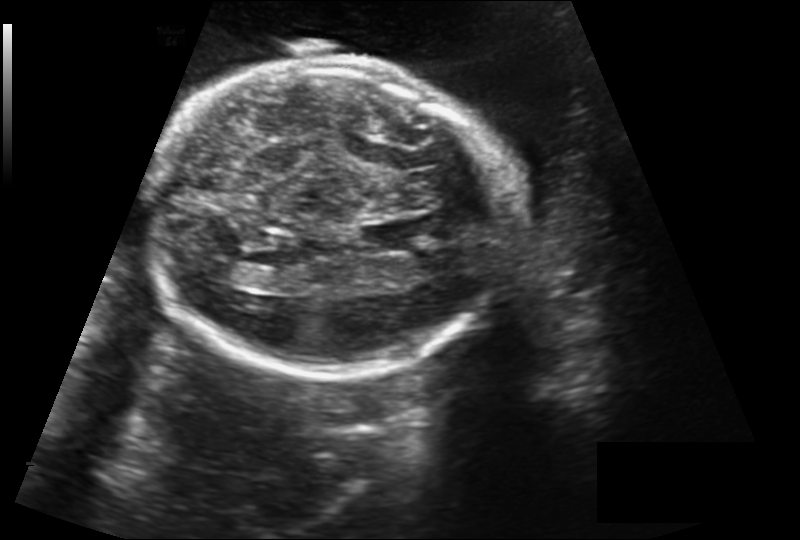
Fetal head ultrasound. Image width: 169.6 mm. Where is the fetal head?

Head bounding box: [152,58,511,376]